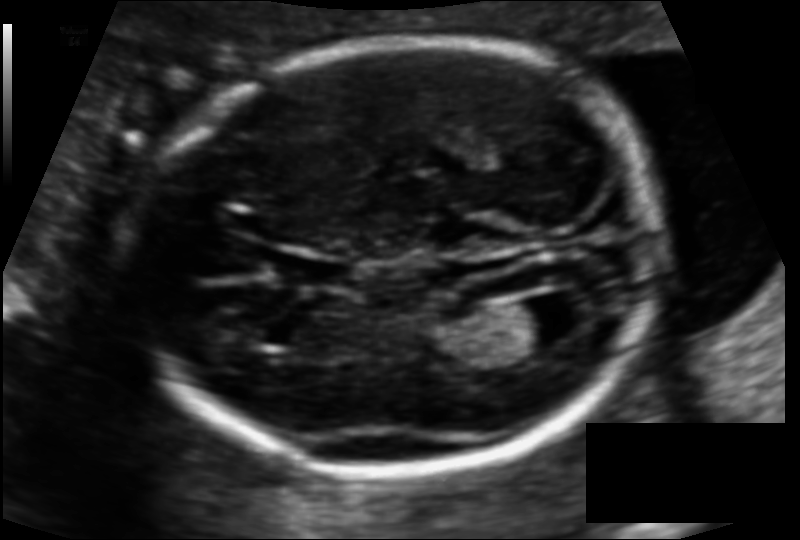
What is the fetal head circumference? Image width is 88.1 mm.

168.6 mm